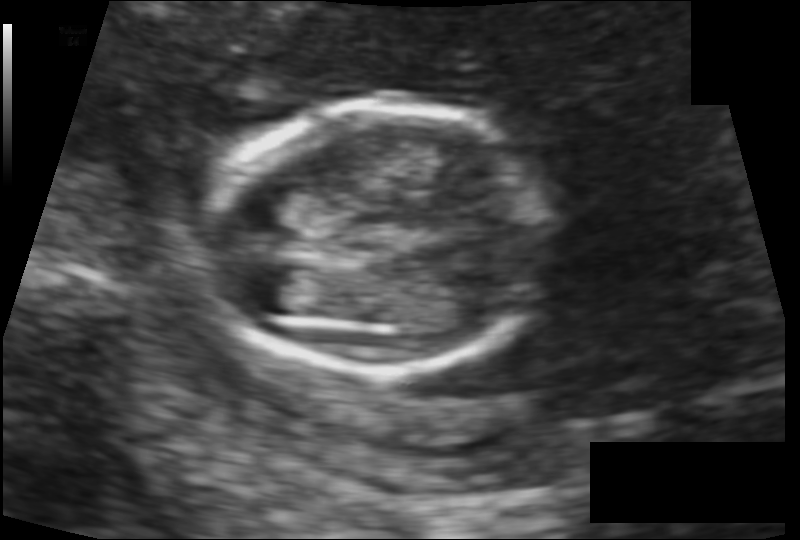
Estimate the fetal head circumference from this 2D ultrasound. Image width: 88.5 mm.

Head circumference: 108.0 mm.